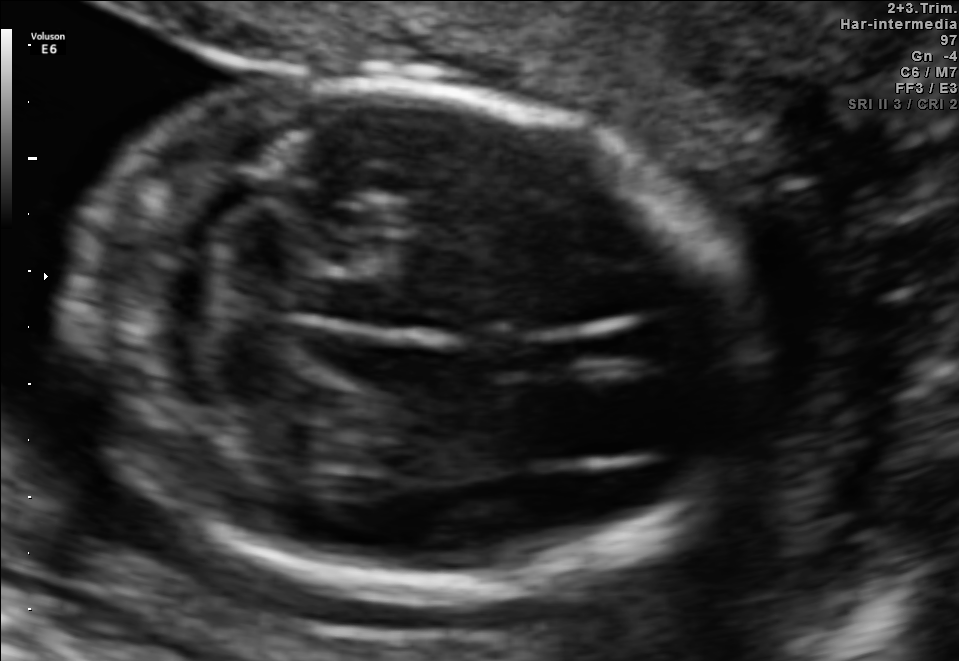
Fetal brain, trans-cerebellum plane. Locate the fetal head.

Head: [69,84,750,585]